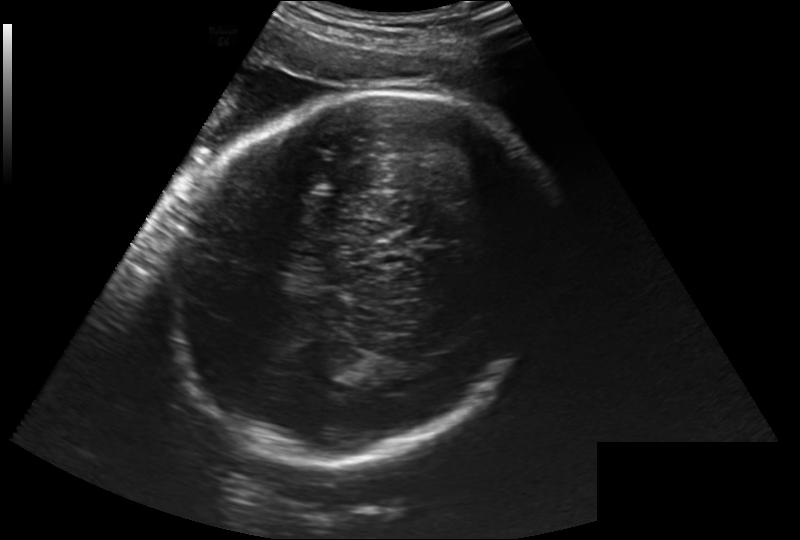
Fetal head ultrasound. Image width: 208.2 mm. Locate the fetal head.

Head: [174,88,541,463]